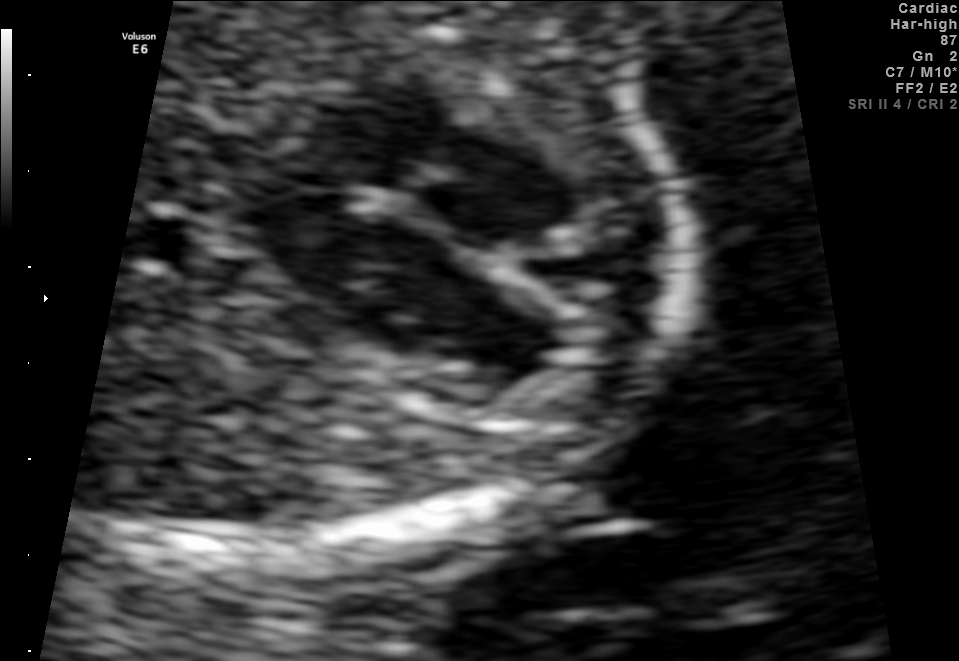
This is a 2D ultrasound frame. Does it show fetal abdomen, fetal brain, fetal femur, fetal thorax, maternal cervix, or other? If it's fetal brain and one of the three standard brain planes (trans-thalamic, trans-cerebellum, trans-ventricular), name which.

Fetal thorax